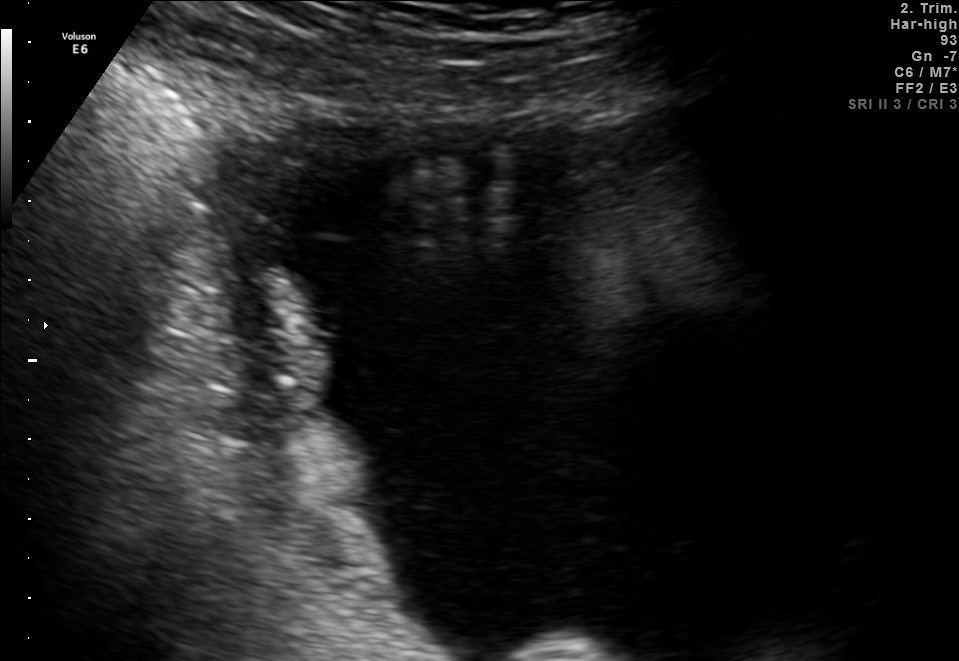
This is a 2D ultrasound frame. Does it show fetal abdomen, fetal brain, fetal femur, fetal thorax, maternal cervix, or other? If it's fetal brain and one of the three standard brain planes (trans-thalamic, trans-cerebellum, trans-ventricular), name which.

Other